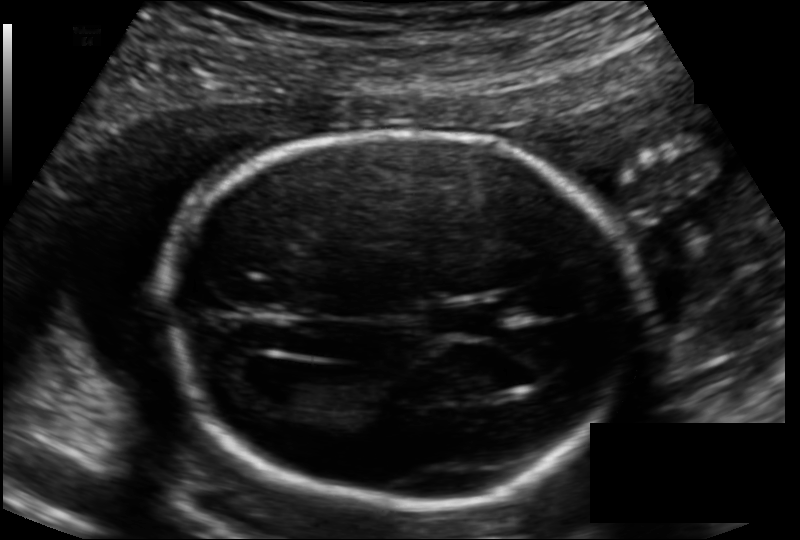
What is the fetal head circumference? Image width is 100.8 mm.

171.2 mm